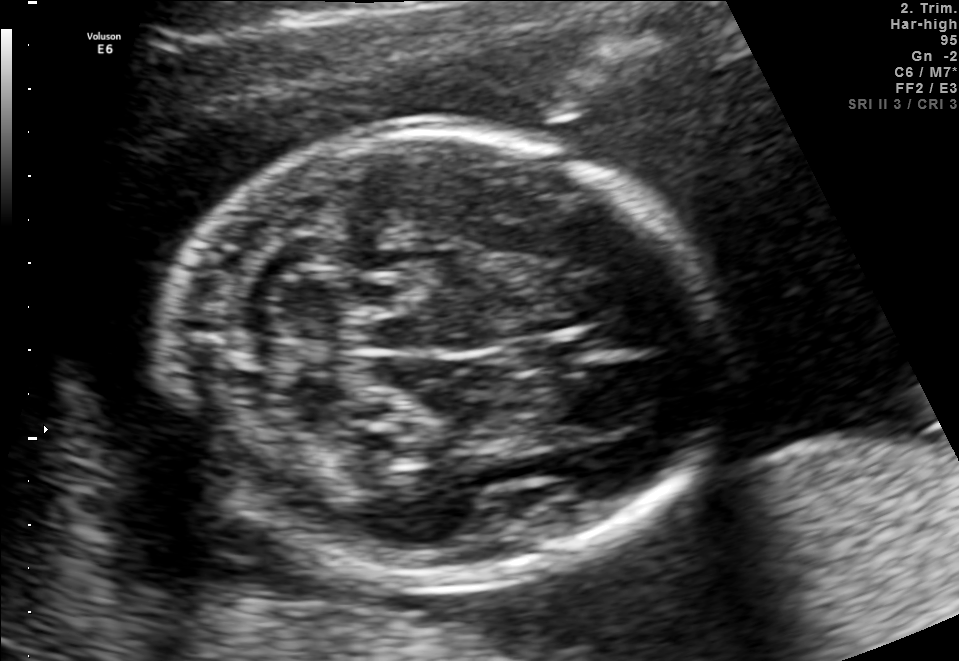
Fetal brain, trans-cerebellum plane. Locate the fetal head and, if visible, the cavum septum pellucidum (CSP) and lateral ventricle (LV). Give bounding boxes as [x1,y1,x2,y2].

Head: [174,124,723,579]
CSP: [504,333,574,375]